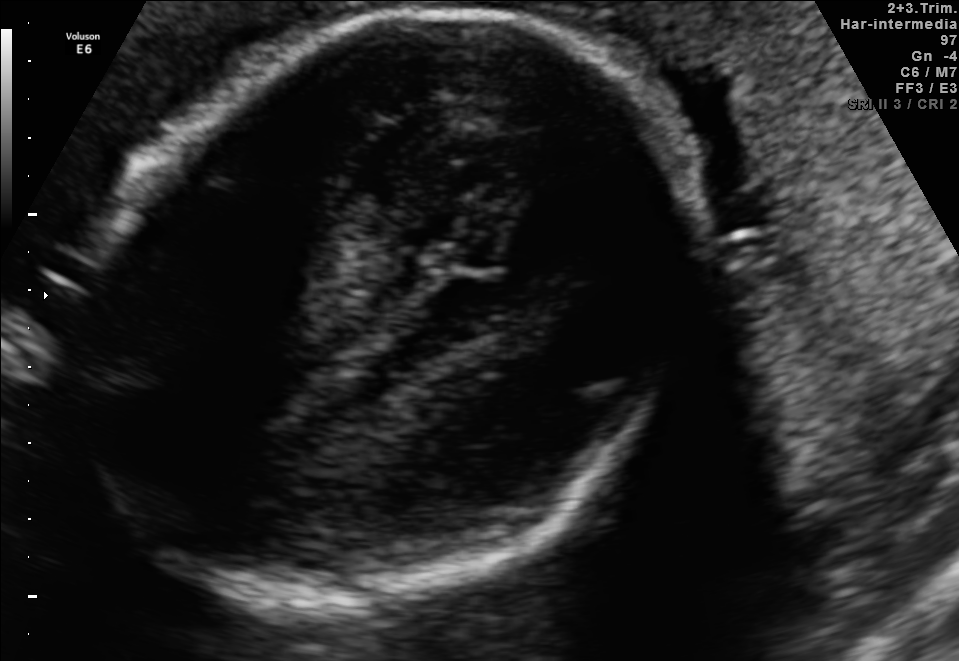
Fetal brain, trans-thalamic plane. Where is the fetal head?

Head bounding box: [80,9,683,612]